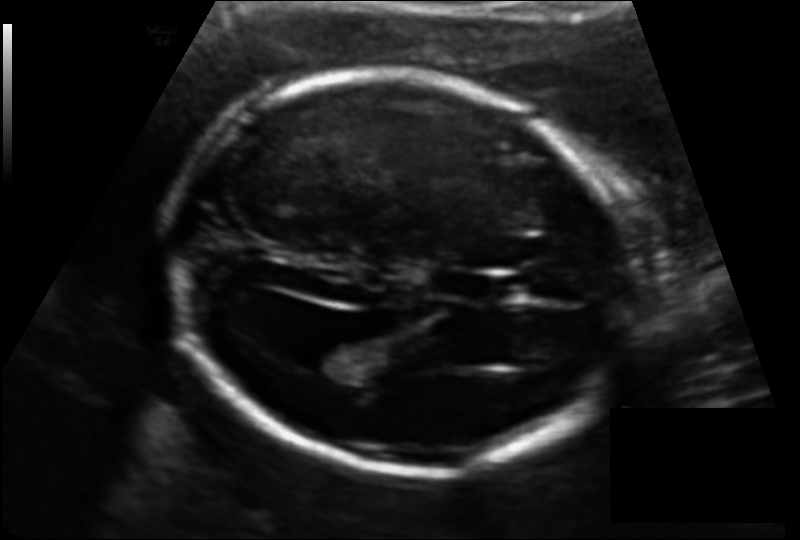
From this fetal ultrasound, estimate the head circumference (image width 104.7 mm).

Head circumference: 184.5 mm.